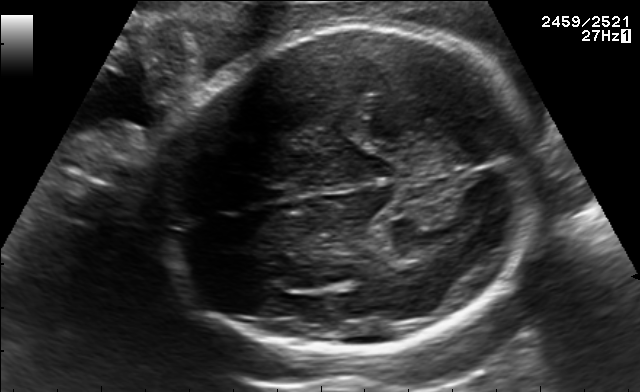
Fetal brain, trans-thalamic plane. Where is the fetal head?

Head bounding box: [163,23,536,355]